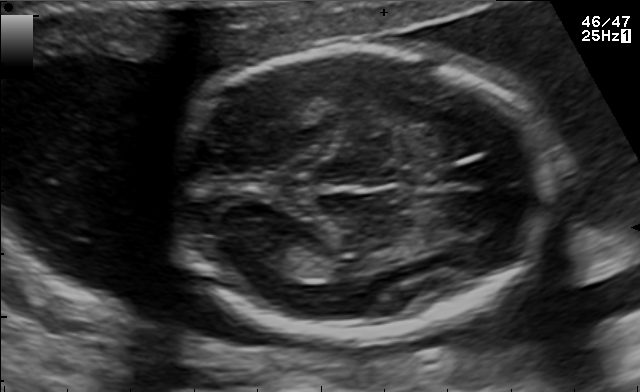
Fetal brain, trans-thalamic plane. Give [x1,y1,x2,y2] bounding boxes for each visible structure among: fetal head, CSP, LV.

Head: [172,48,546,338]
Lateral ventricle: [231,223,309,278]